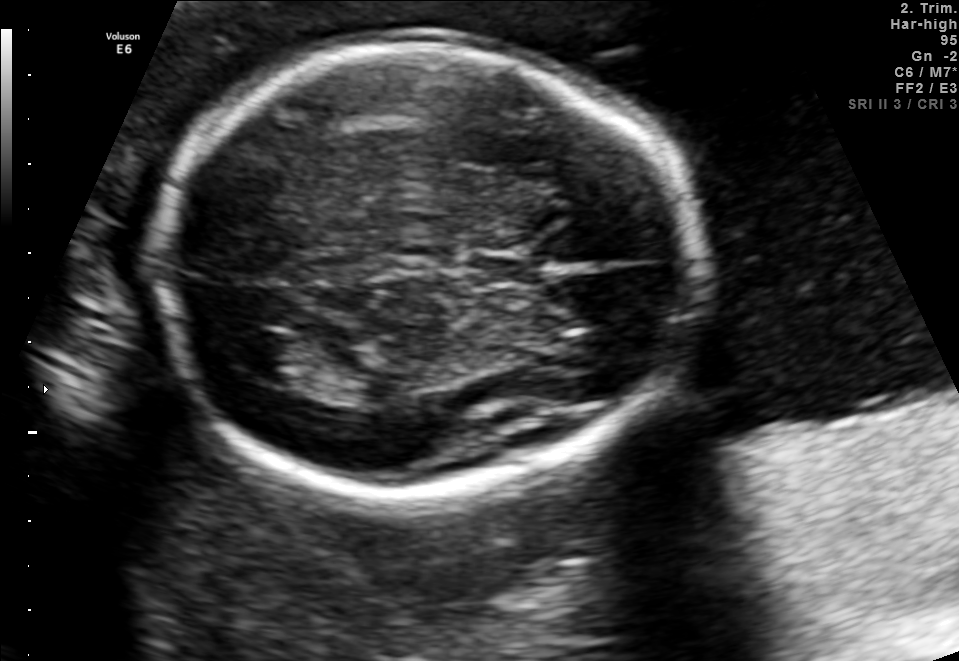
Fetal brain, trans-thalamic plane. Where is the fetal head?

Head bounding box: [151,49,700,490]